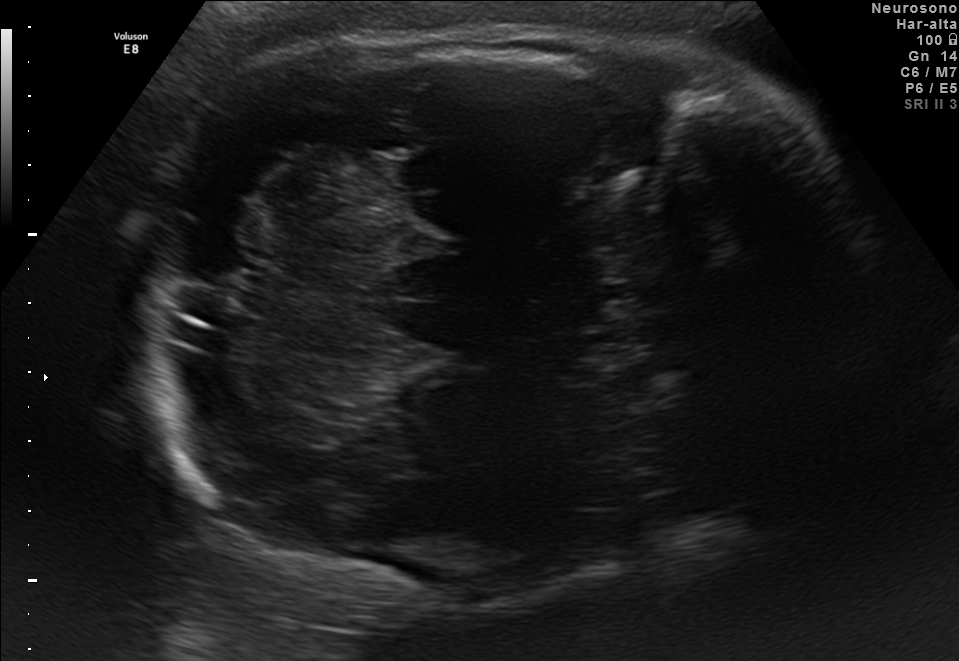
Which standard ultrasound plane is shown: fetal abdomen, fetal brain, fetal femur, fetal thorax, maternal cervix, or other? If it's fetal brain and one of the three standard brain planes (trans-thalamic, trans-cerebellum, trans-ventricular), name which.

Fetal brain